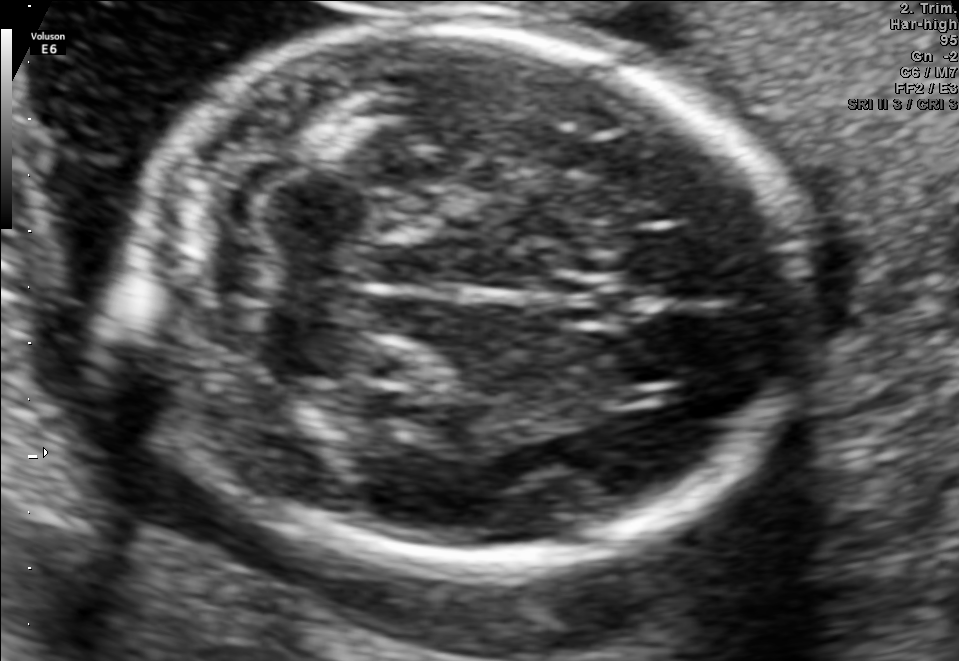
Identify the standard plane in this ultrasound image: fetal abdomen, fetal brain, fetal femur, fetal thorax, maternal cervix, or other. If it's fetal brain and one of the three standard brain planes (trans-thalamic, trans-cerebellum, trans-ventricular), name which.

Fetal brain (trans-cerebellum plane)